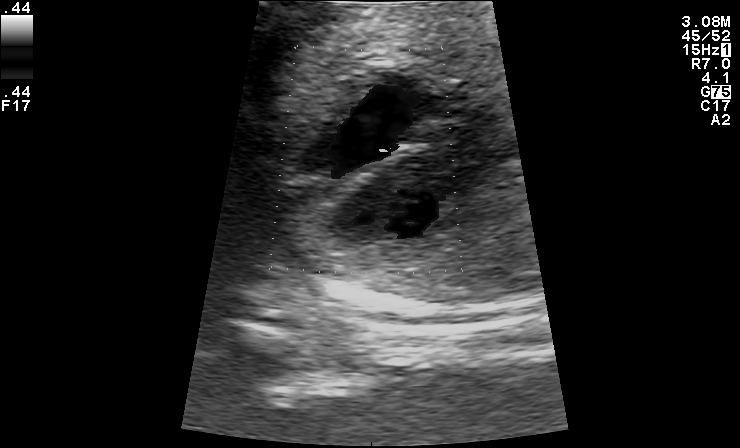
Classify this ultrasound image as one of these — fetal abdomen, fetal brain, fetal femur, fetal thorax, maternal cervix, or other. If it's fetal brain and one of the three standard brain planes (trans-thalamic, trans-cerebellum, trans-ventricular), name which.

Other